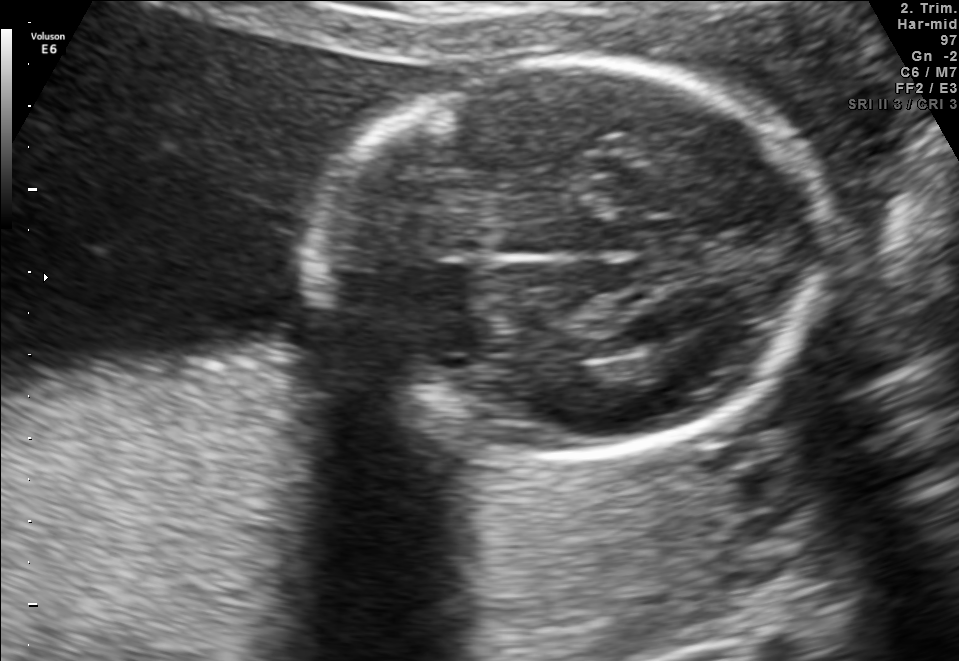
Fetal brain, trans-thalamic plane. Give [x1,y1,x2,y2] bounding boxes for each visible structure among: fetal head, CSP, LV.

Head: [302,59,843,460]